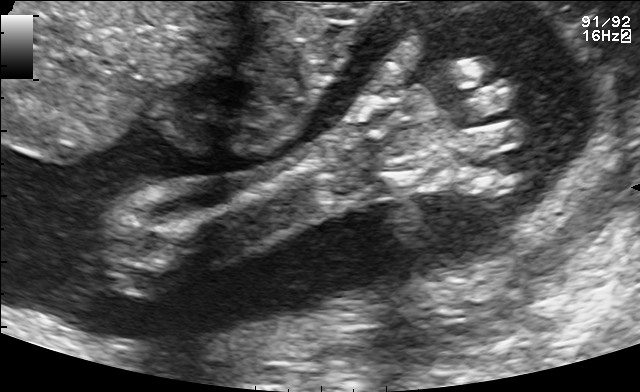
This is a 2D ultrasound frame. Does it show fetal abdomen, fetal brain, fetal femur, fetal thorax, maternal cervix, or other? If it's fetal brain and one of the three standard brain planes (trans-thalamic, trans-cerebellum, trans-ventricular), name which.

Other